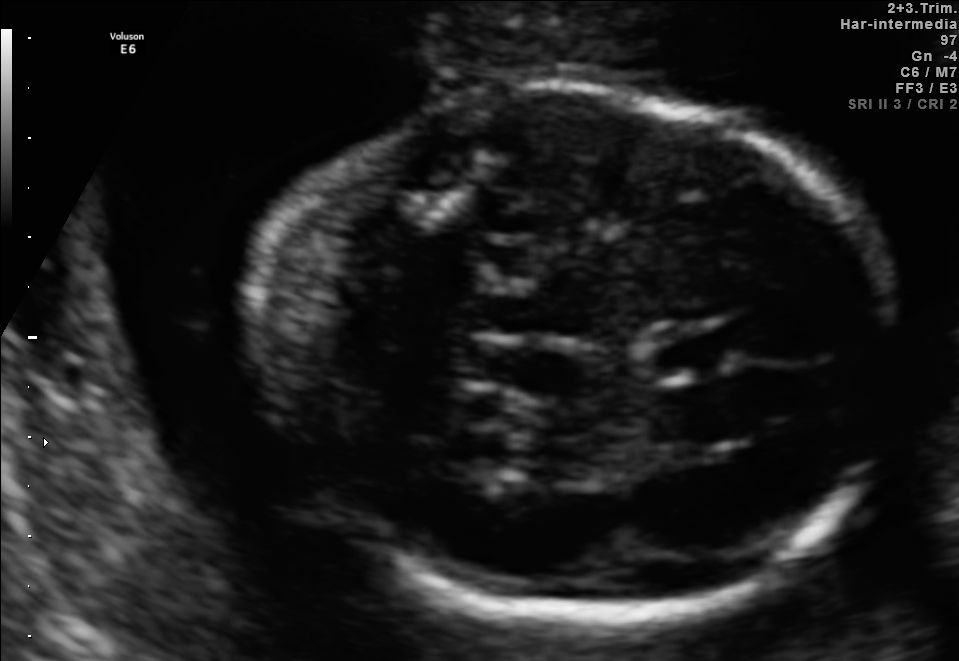
Fetal brain, trans-thalamic plane. Locate the cavum septum pellucidum.

CSP: [642,316,740,385]